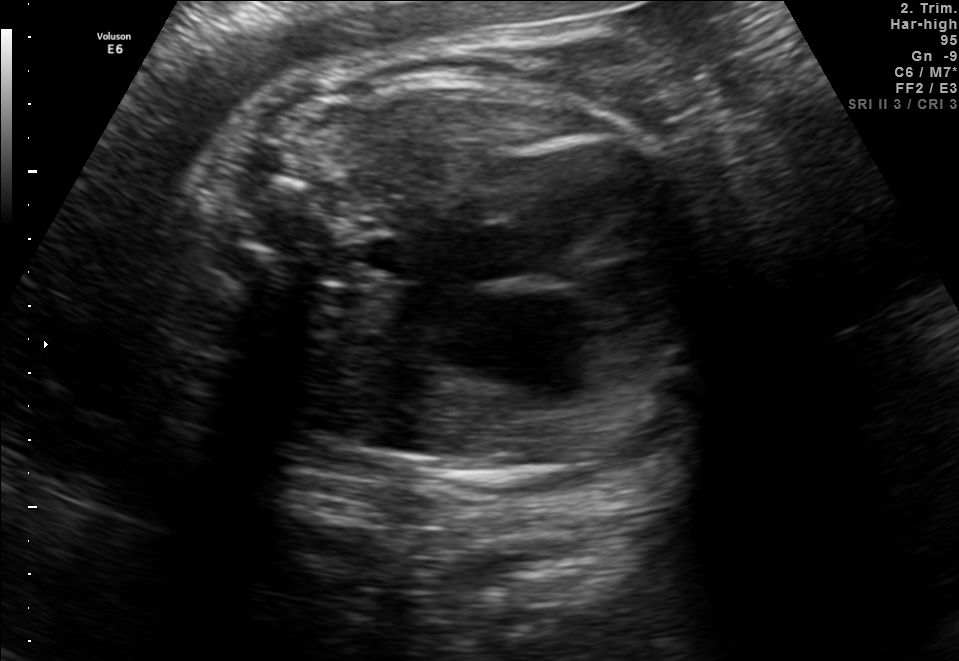
This is a 2D ultrasound frame. Does it show fetal abdomen, fetal brain, fetal femur, fetal thorax, maternal cervix, or other? If it's fetal brain and one of the three standard brain planes (trans-thalamic, trans-cerebellum, trans-ventricular), name which.

Fetal thorax